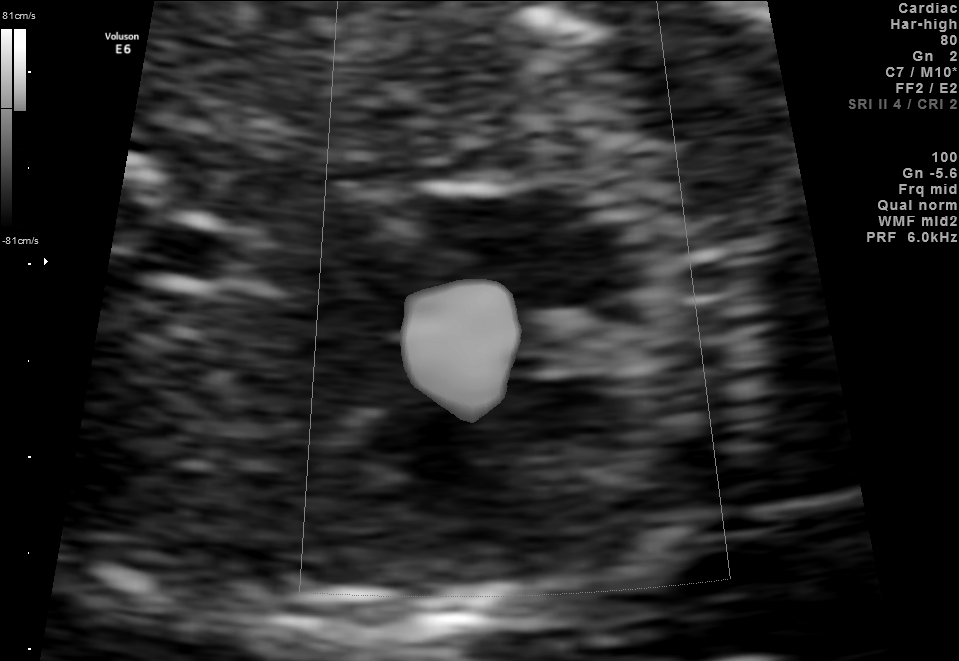
Classify this ultrasound image as one of these — fetal abdomen, fetal brain, fetal femur, fetal thorax, maternal cervix, or other. If it's fetal brain and one of the three standard brain planes (trans-thalamic, trans-cerebellum, trans-ventricular), name which.

Other